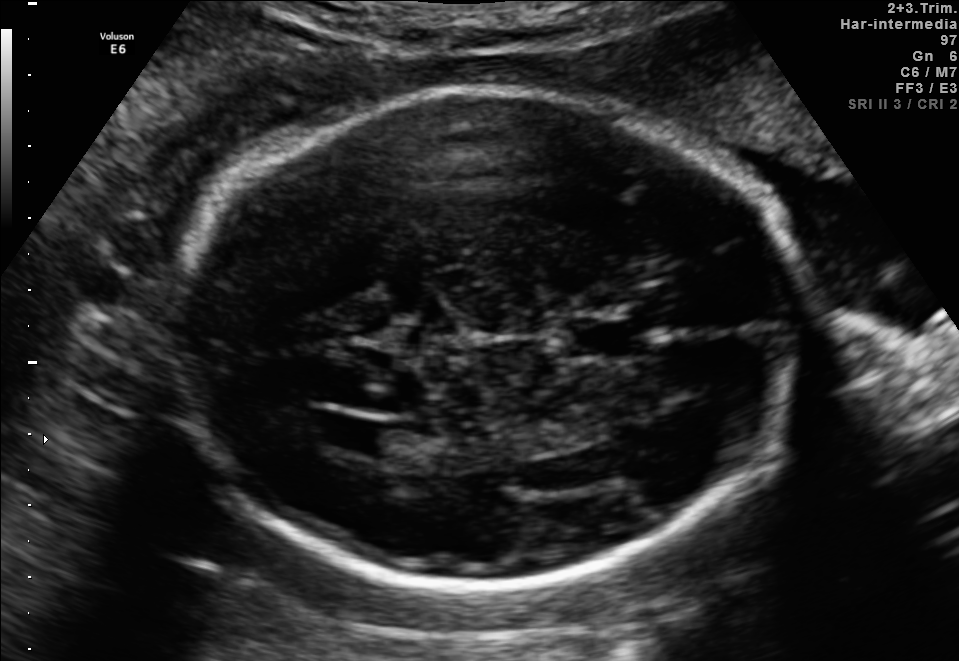
In this fetal brain, trans-ventricular plane, give the bounding box of the cavum septum pellucidum.

[554,321,641,355]